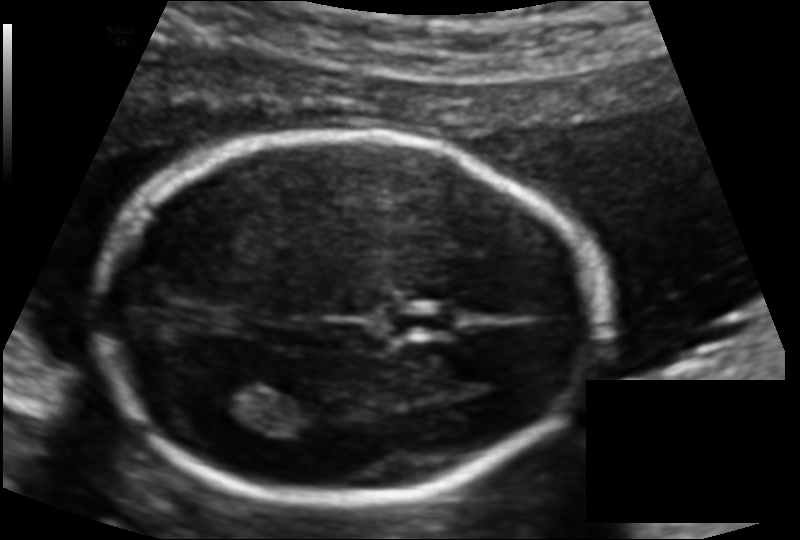
In this fetal head ultrasound, give the bounding box of the cavum septum pellucidum. Image width: 91.6 mm.

[389,307,453,336]